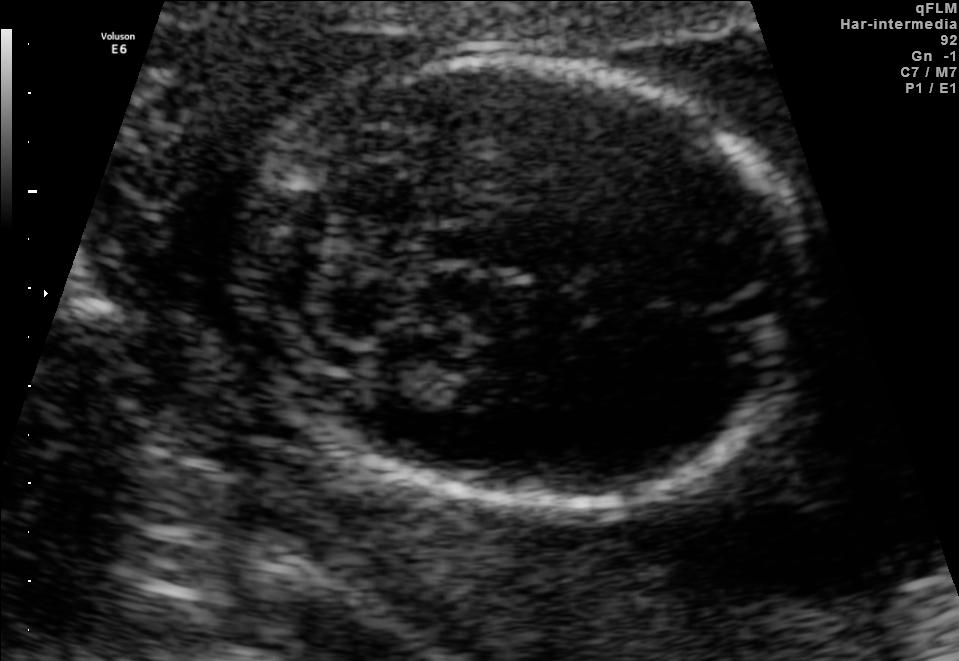
Fetal brain, trans-cerebellum plane. Locate the fetal head and, if visible, the cavum septum pellucidum (CSP) and lateral ventricle (LV). Give bounding boxes as [x1,y1,x2,y2].

Head: [245,58,810,511]